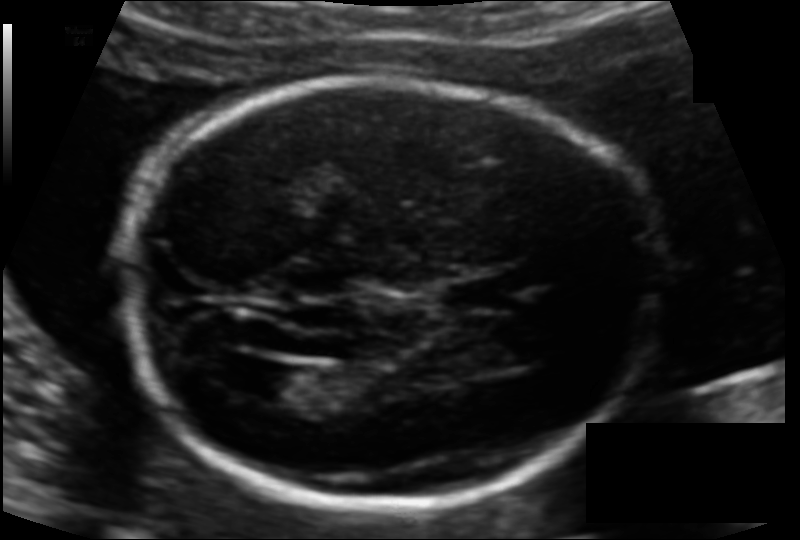
Fetal head ultrasound. Image width: 90.3 mm. Where is the lateral ventricle?

Lateral ventricle bounding box: [249,359,324,409]